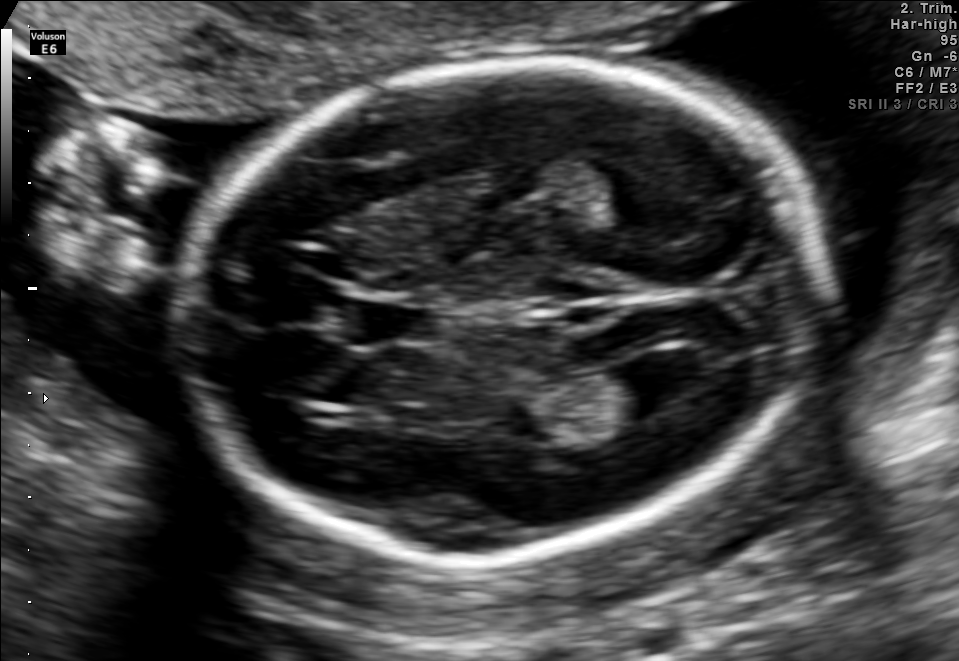
In this fetal brain, trans-ventricular plane, give the bounding box of the fetal head.

[167,46,844,571]